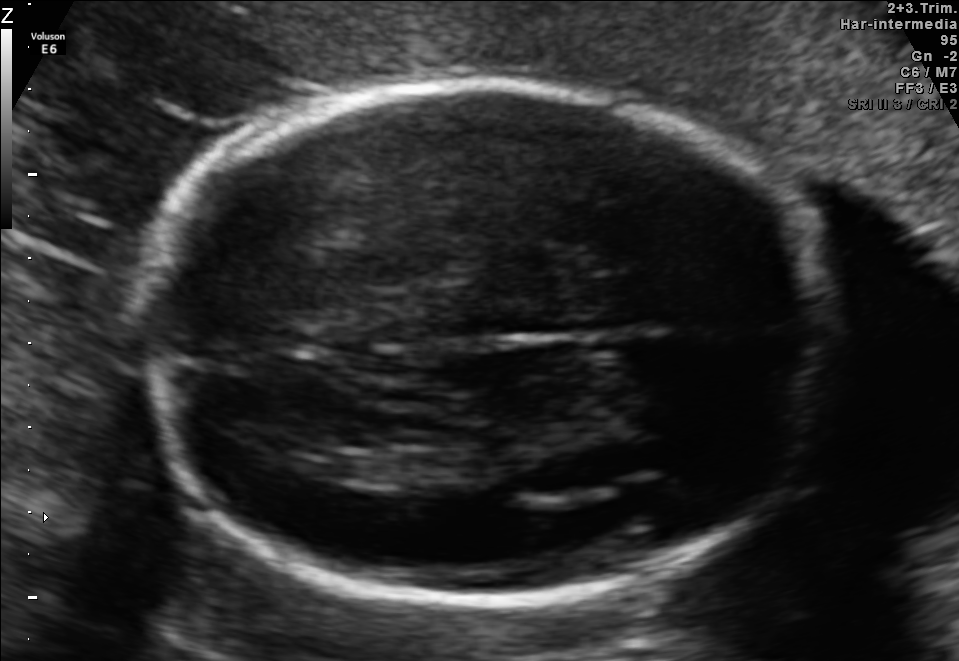
In this fetal brain, trans-thalamic plane, give the bounding box of the fetal head.

[139,77,828,600]